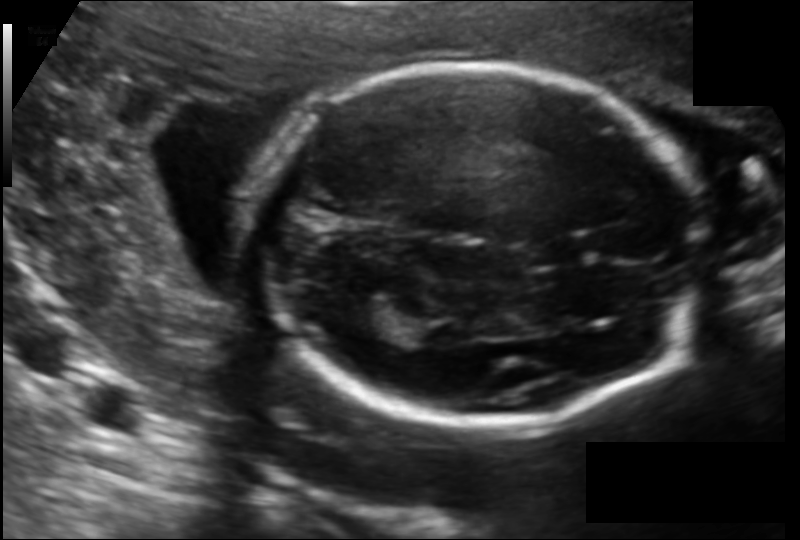
Fetal head ultrasound. Image width: 103.2 mm. Locate the fetal head.

Head: [248,63,702,422]